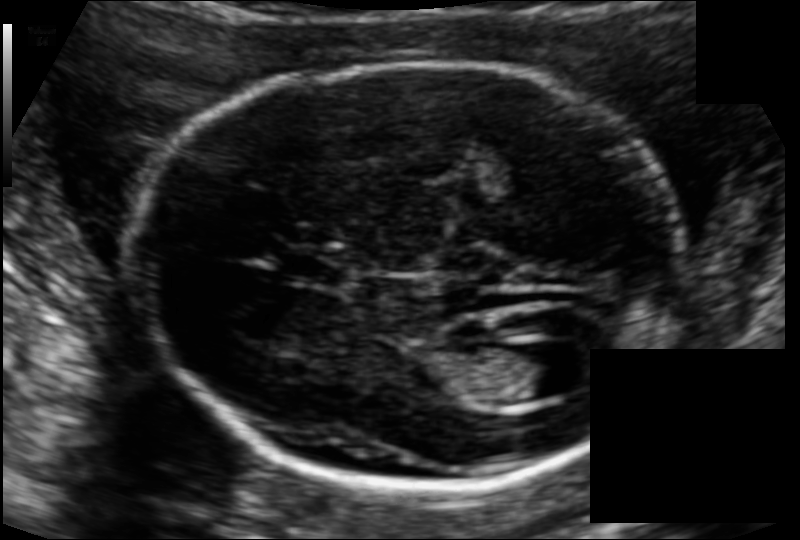
Fetal head ultrasound. Image width: 88.5 mm. Locate the fetal head.

Head: [123,65,692,484]